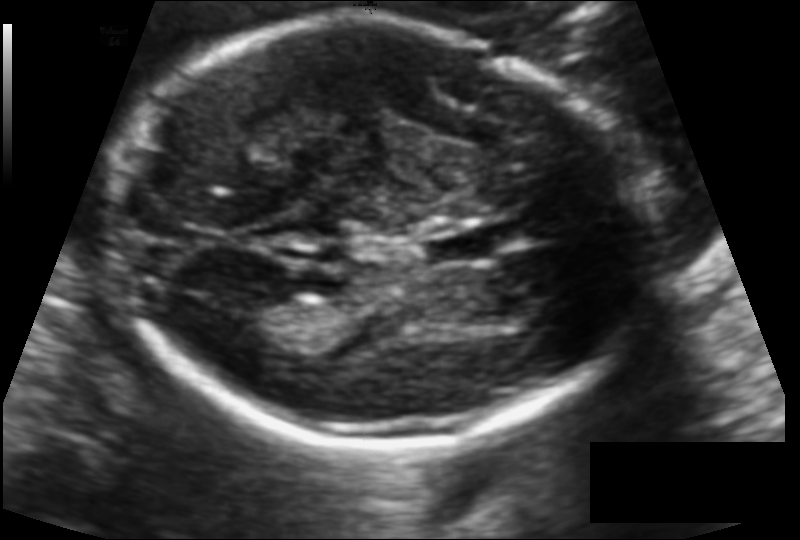
Fetal head ultrasound. Image width: 90.9 mm. Locate the cavum septum pellucidum.

CSP: [417,221,499,270]